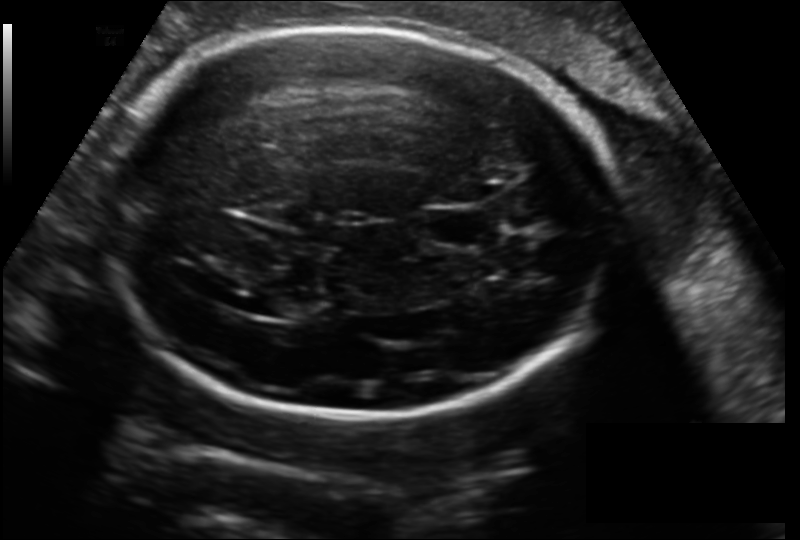
In this fetal head ultrasound, give the bounding box of the cavum septum pellucidum. Image width: 142.1 mm.

[424,207,486,247]